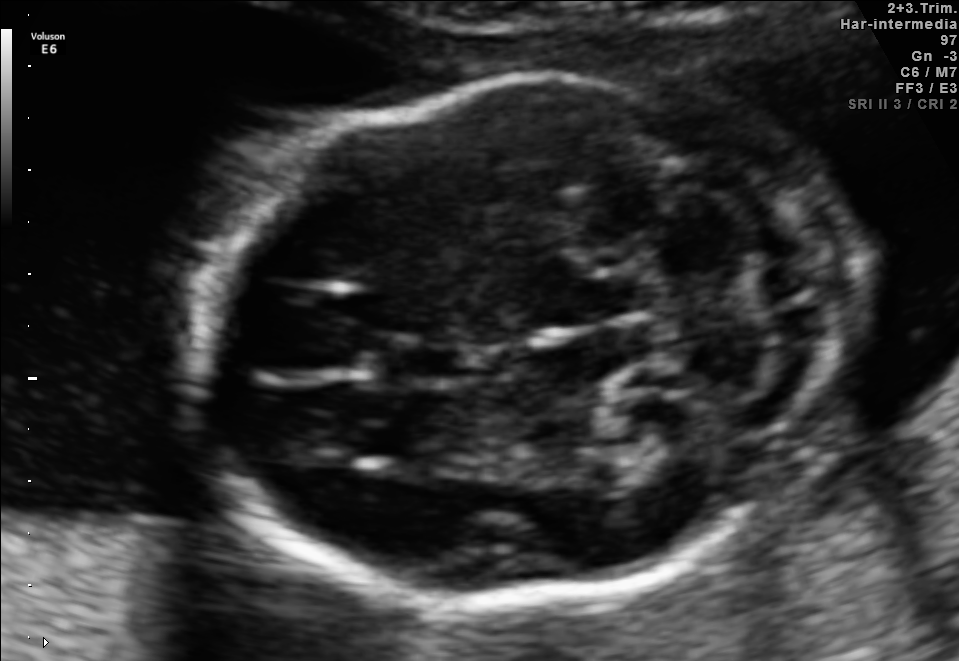
Fetal brain, trans-cerebellum plane. Locate the cavum septum pellucidum.

CSP: [390,337,478,382]